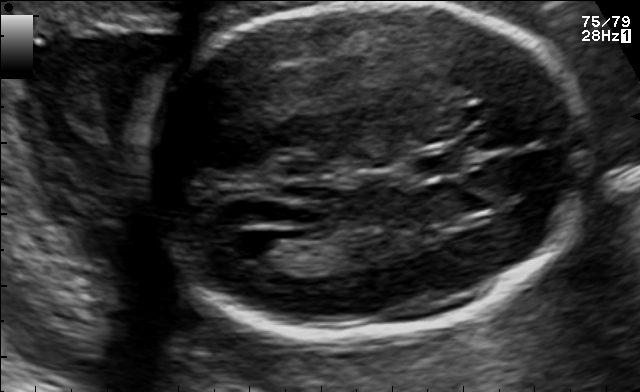
Fetal brain, trans-ventricular plane. Where is the lateral ventricle?

Lateral ventricle bounding box: [217,226,287,264]